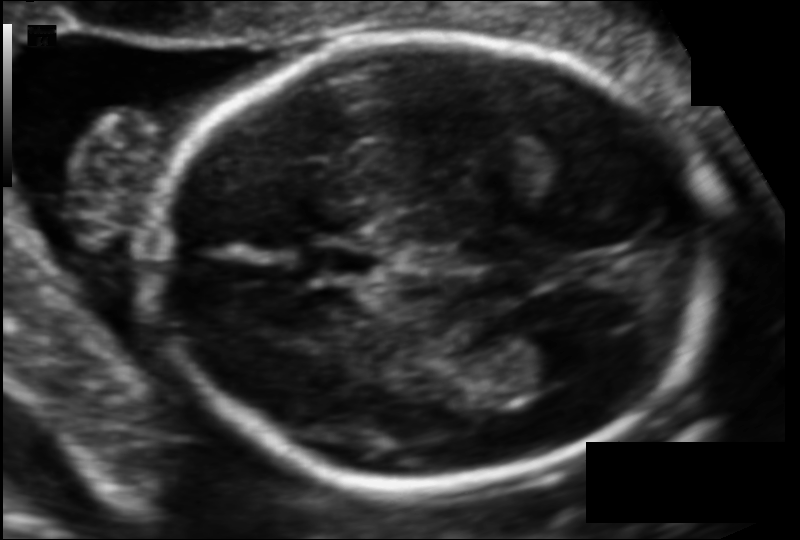
Estimate the fetal head circumference from this 2D ultrasound. Image width: 81.4 mm.

Head circumference: 166.8 mm.